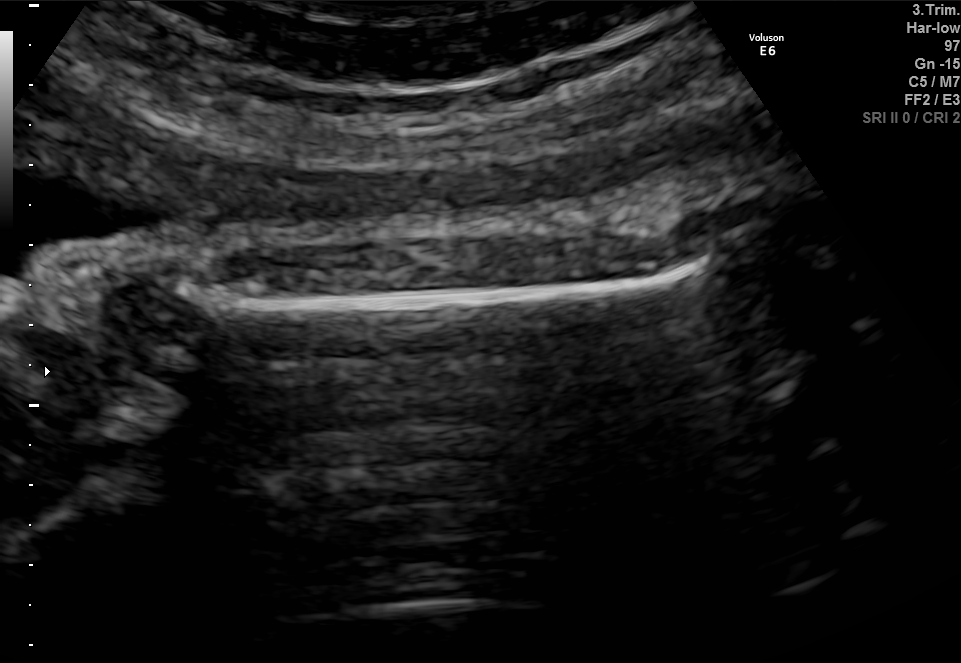
Identify the standard plane in this ultrasound image: fetal abdomen, fetal brain, fetal femur, fetal thorax, maternal cervix, or other. If it's fetal brain and one of the three standard brain planes (trans-thalamic, trans-cerebellum, trans-ventricular), name which.

Fetal femur